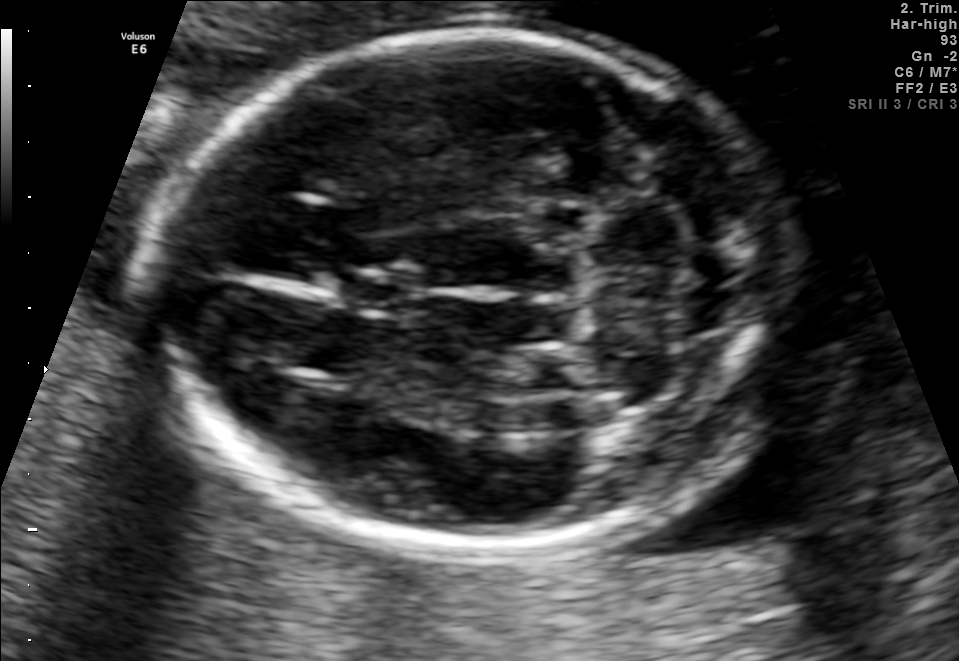
Fetal brain, trans-cerebellum plane. Where is the fetal head?

Head bounding box: [154,29,805,552]